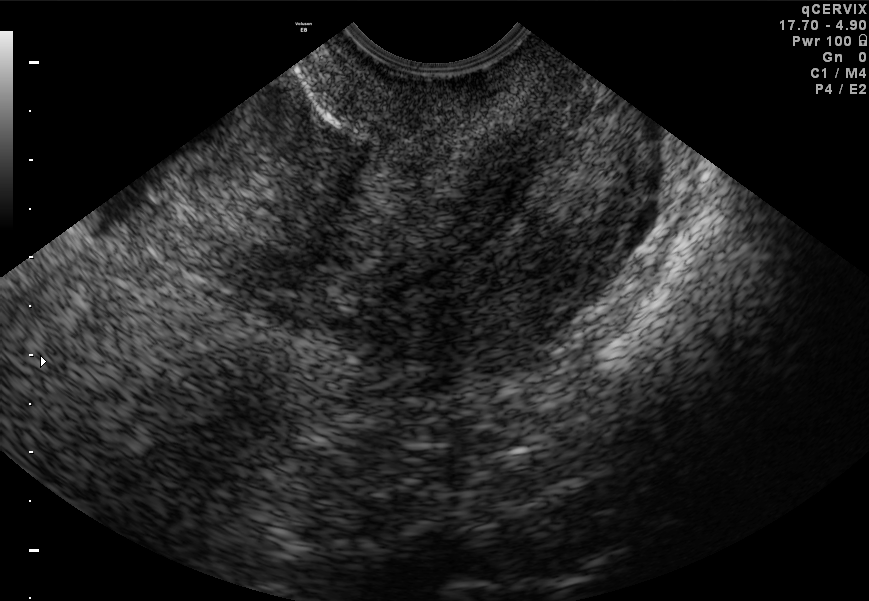
This is a 2D ultrasound frame. Does it show fetal abdomen, fetal brain, fetal femur, fetal thorax, maternal cervix, or other? If it's fetal brain and one of the three standard brain planes (trans-thalamic, trans-cerebellum, trans-ventricular), name which.

Maternal cervix